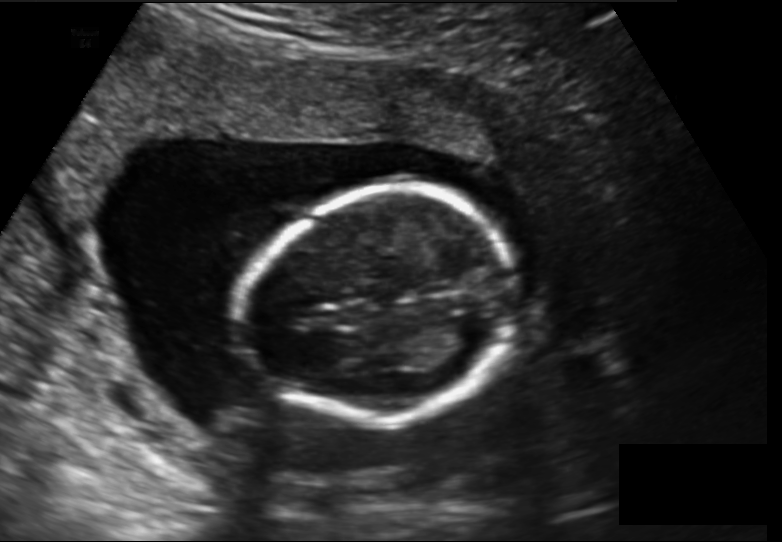
Fetal head ultrasound. Image width: 122.9 mm. Locate the fetal head.

Head: [245,188,519,423]